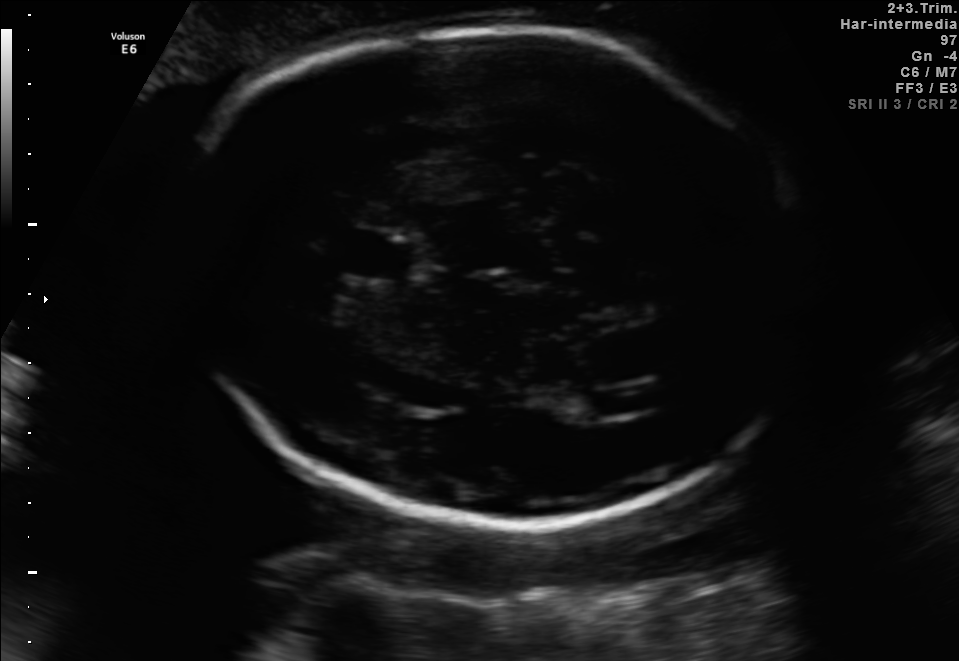
Fetal brain, trans-ventricular plane. Give [x1,y1,x2,y2] bounding boxes for each visible structure among: fetal head, CSP, LV.

Head: [160,14,831,533]